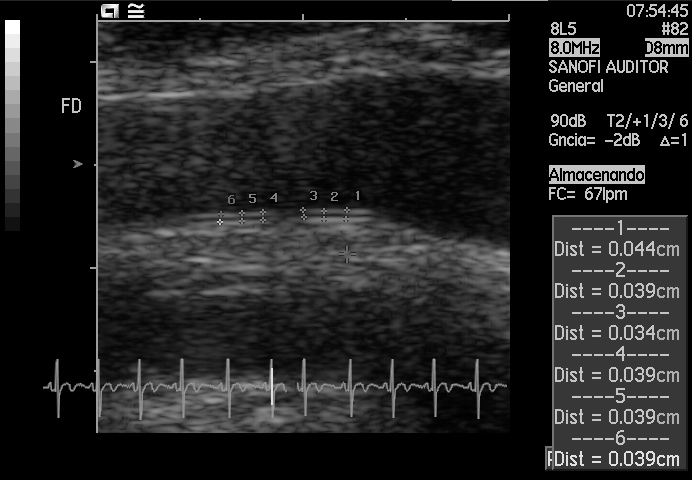
Classify this ultrasound image as one of these — fetal abdomen, fetal brain, fetal femur, fetal thorax, maternal cervix, or other. If it's fetal brain and one of the three standard brain planes (trans-thalamic, trans-cerebellum, trans-ventricular), name which.

Other